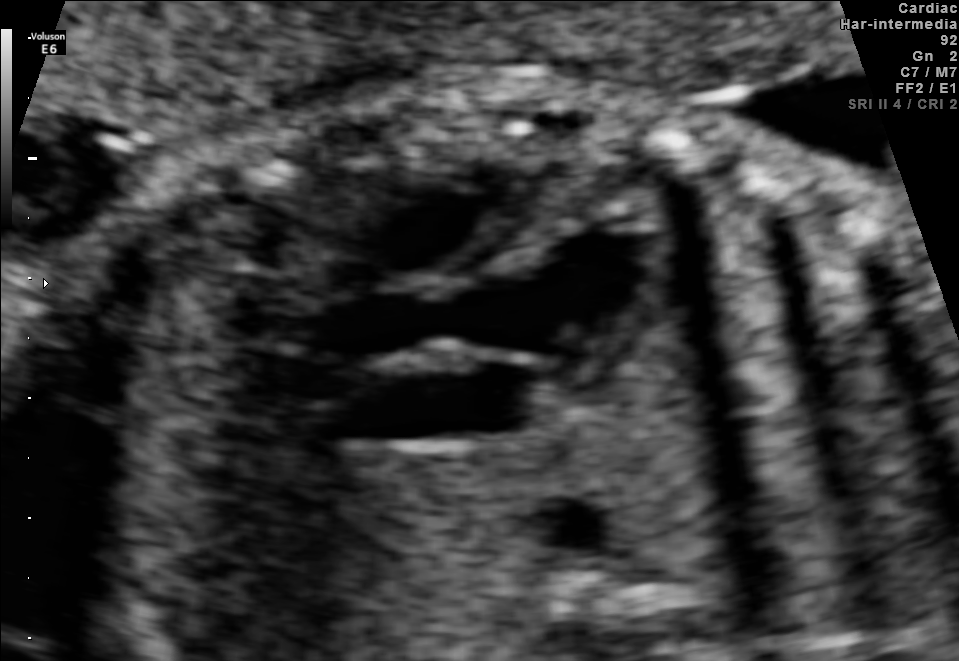
Classify this ultrasound image as one of these — fetal abdomen, fetal brain, fetal femur, fetal thorax, maternal cervix, or other. If it's fetal brain and one of the three standard brain planes (trans-thalamic, trans-cerebellum, trans-ventricular), name which.

Other